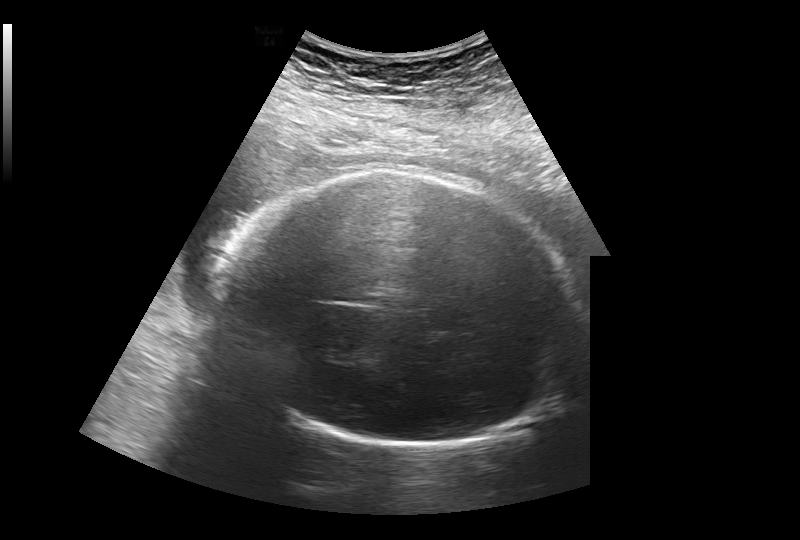
Estimate the fetal head circumference from this 2D ultrasound. Image width: 246.2 mm.

Head circumference: 314.3 mm.